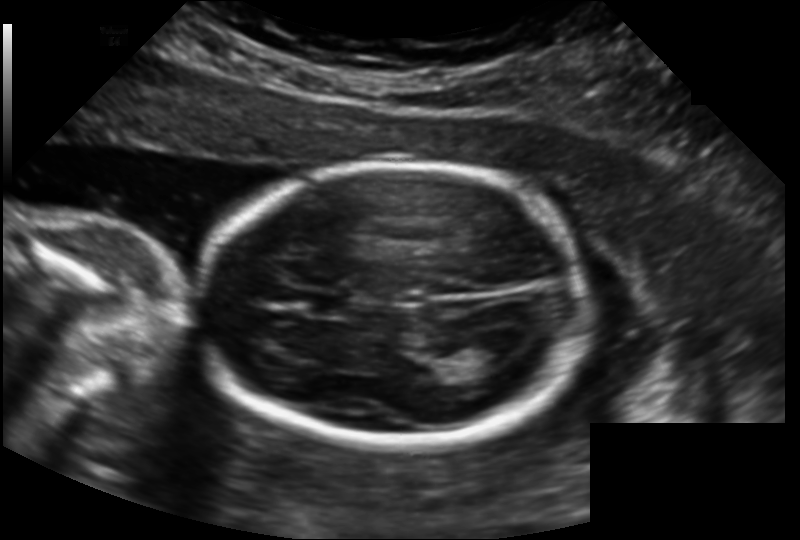
What is the fetal head circumference? Image width is 126.2 mm.

171.8 mm